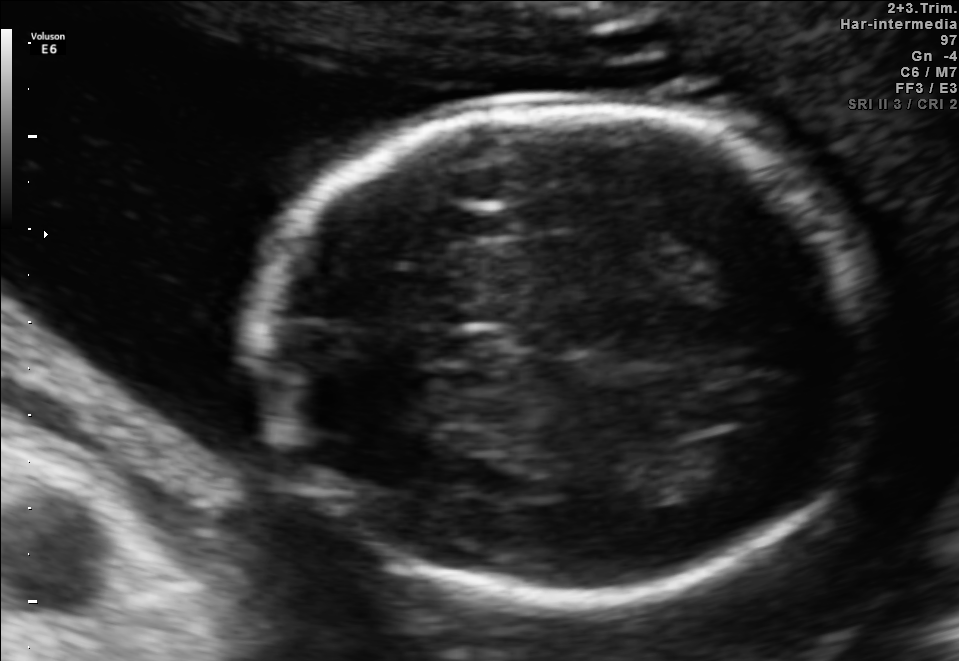
Fetal brain, trans-ventricular plane. Where is the fetal head?

Head bounding box: [241,98,896,607]